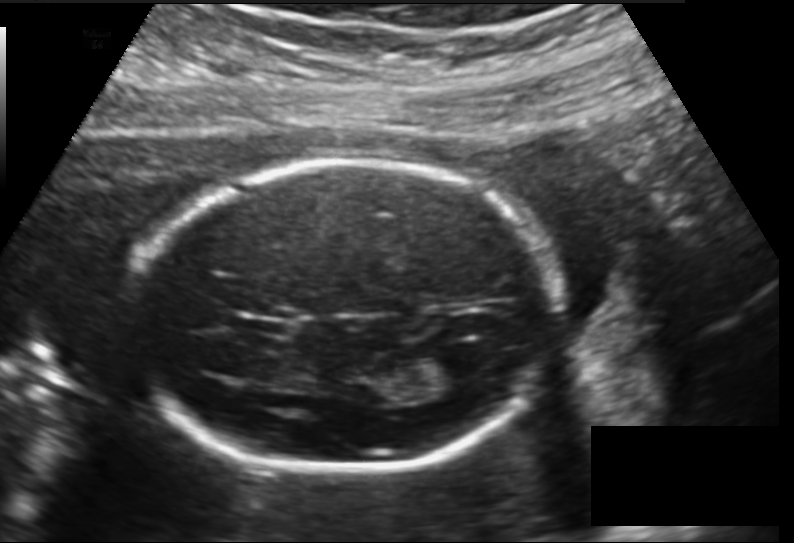
Fetal head ultrasound. Image width: 124.7 mm. Locate the cavum septum pellucidum.

CSP: [243,316,287,338]